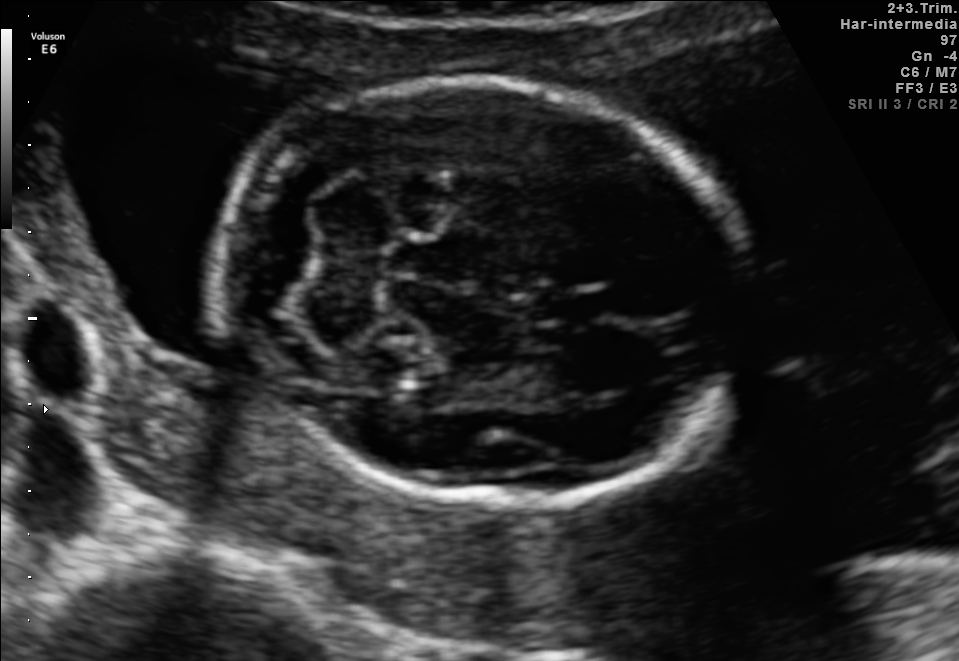
Fetal brain, trans-cerebellum plane. Locate the cavum septum pellucidum.

CSP: [536,287,603,328]